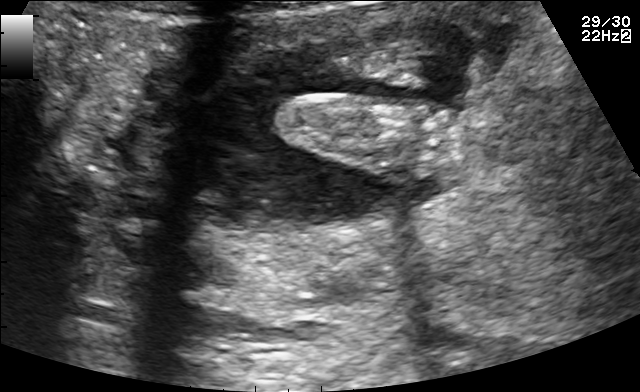
This is a 2D ultrasound frame. Does it show fetal abdomen, fetal brain, fetal femur, fetal thorax, maternal cervix, or other? If it's fetal brain and one of the three standard brain planes (trans-thalamic, trans-cerebellum, trans-ventricular), name which.

Other